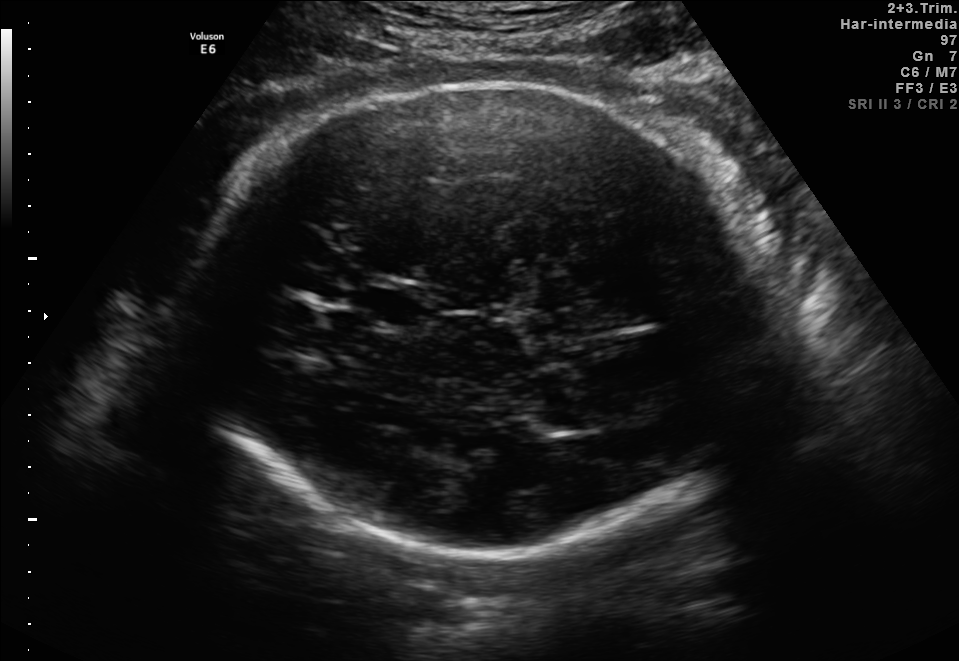
Fetal brain, trans-thalamic plane. Locate the fetal head and, if visible, the cavum septum pellucidum (CSP) and lateral ventricle (LV). Give bounding boxes as [x1,y1,x2,y2].

Head: [186,85,785,562]
CSP: [364,286,416,325]
Lateral ventricle: [532,403,607,435]